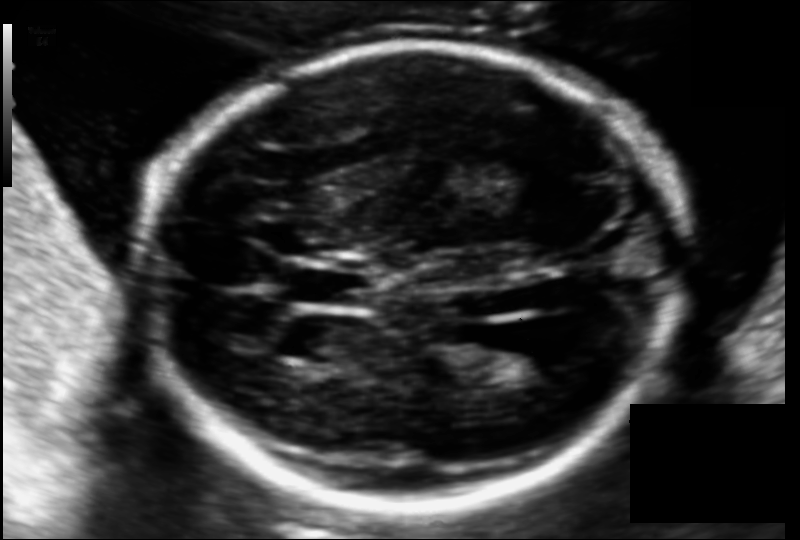
Fetal head ultrasound. Image width: 94.4 mm. Where is the cavum septum pellucidum?

CSP bounding box: [290,269,366,307]